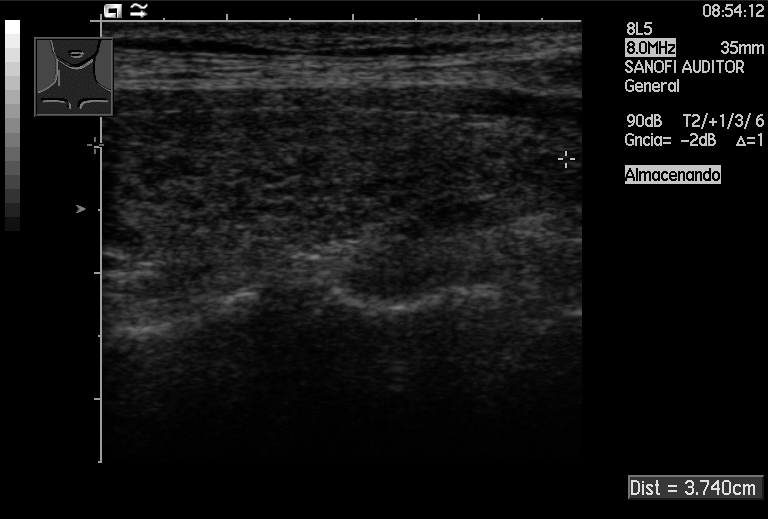
This is a 2D ultrasound frame. Does it show fetal abdomen, fetal brain, fetal femur, fetal thorax, maternal cervix, or other? If it's fetal brain and one of the three standard brain planes (trans-thalamic, trans-cerebellum, trans-ventricular), name which.

Other